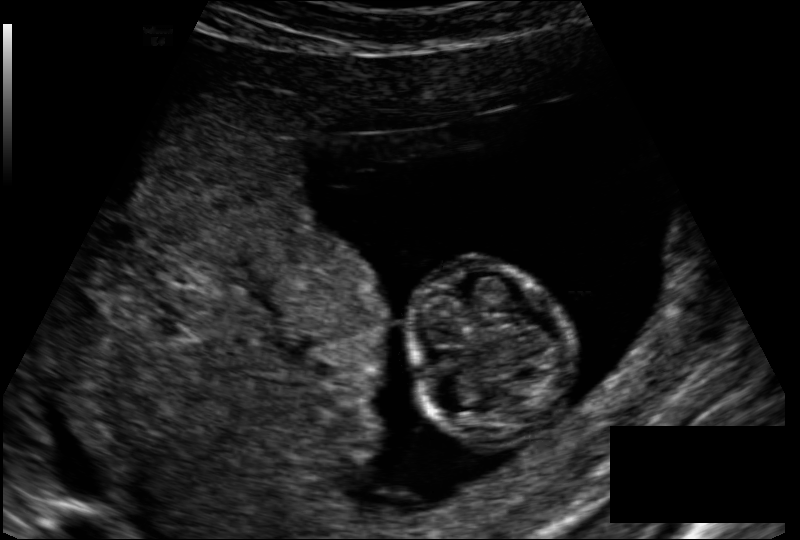
In this fetal head ultrasound, give bounding boxes for the head outline, cavum septum pellucidum (CSP), and lateral ventricle (LV), where visible. Image width: 102.1 mm.

Head: [408,260,567,439]